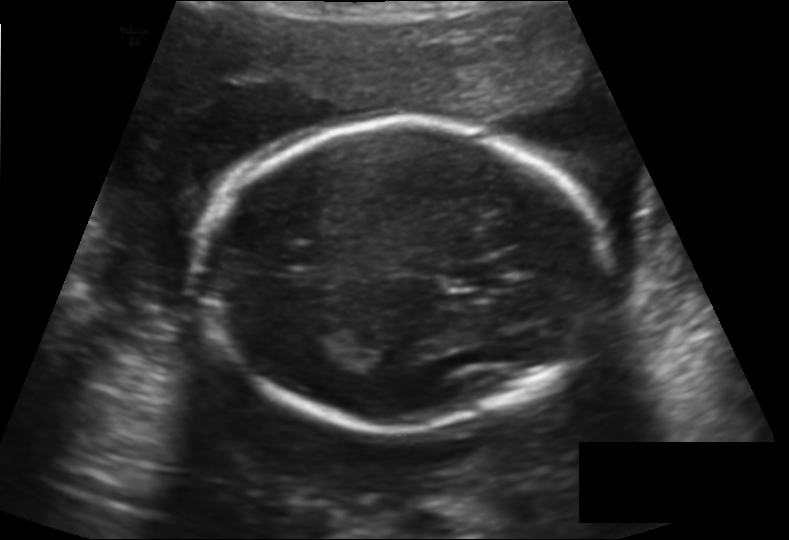
Fetal head ultrasound. Image width: 124.3 mm. Locate the fetal head and, if visible, the cavum septum pellucidum (CSP) and lateral ventricle (LV). Give bounding boxes as [x1,y1,x2,y2].

Head: [207,119,601,431]
CSP: [443,255,508,292]